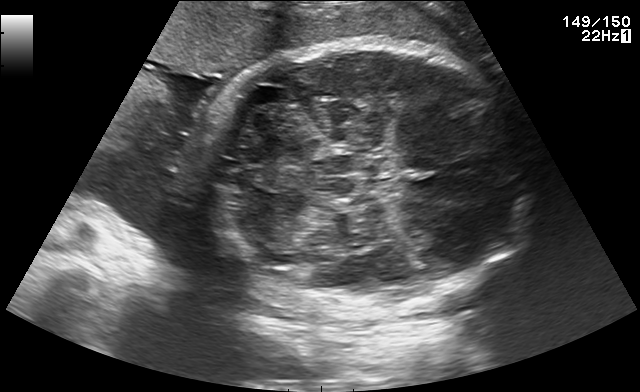
Fetal brain, trans-cerebellum plane. Where is the fetal head?

Head bounding box: [202,41,528,308]